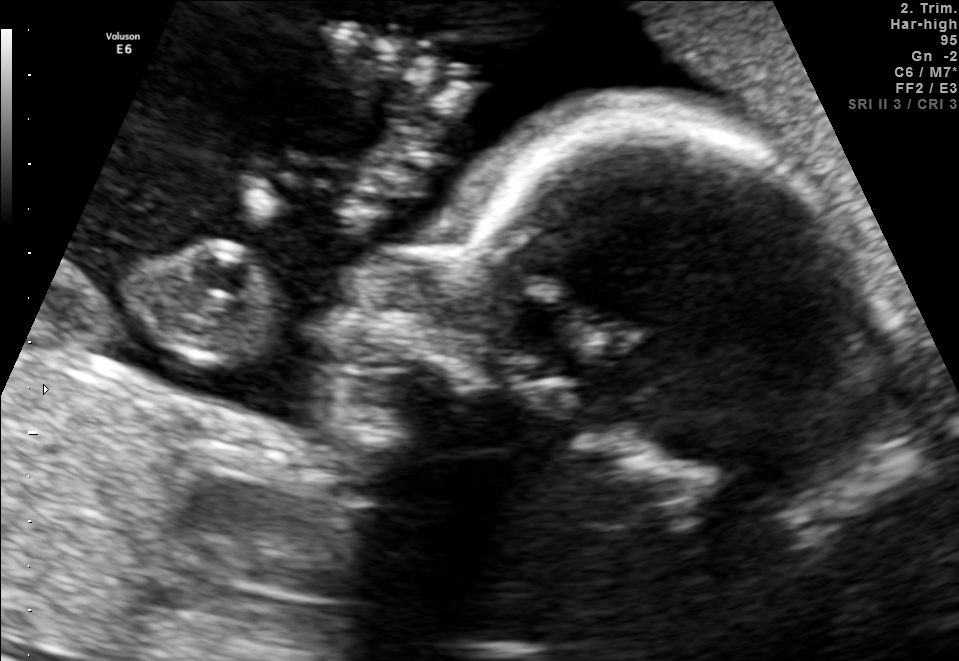
Classify this ultrasound image as one of these — fetal abdomen, fetal brain, fetal femur, fetal thorax, maternal cervix, or other. If it's fetal brain and one of the three standard brain planes (trans-thalamic, trans-cerebellum, trans-ventricular), name which.

Other